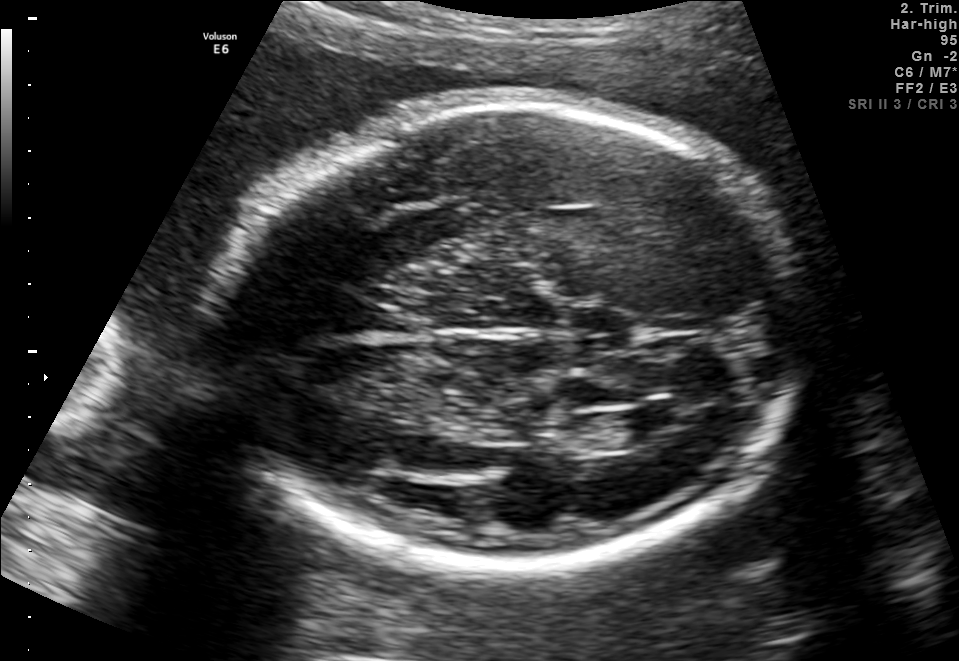
Fetal brain, trans-ventricular plane. Give [x1,y1,x2,y2] bounding boxes for each visible structure among: fetal head, CSP, LV.

Head: [203,100,820,573]
Lateral ventricle: [613,398,683,447]